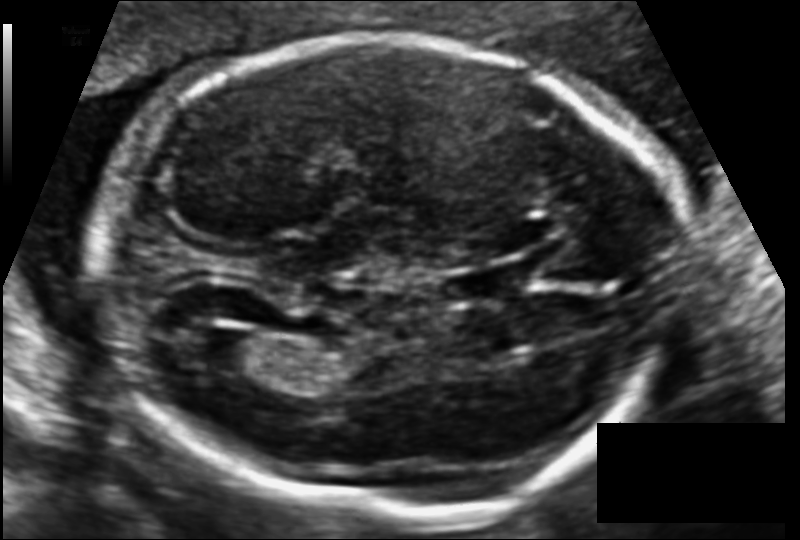
Fetal head ultrasound. Image width: 92.7 mm. Locate the fetal head and, if visible, the cavum septum pellucidum (CSP) and lateral ventricle (LV). Give bounding boxes as [x1,y1,x2,y2].

Head: [99,36,676,514]
CSP: [434,261,523,313]
Lateral ventricle: [190,325,263,375]